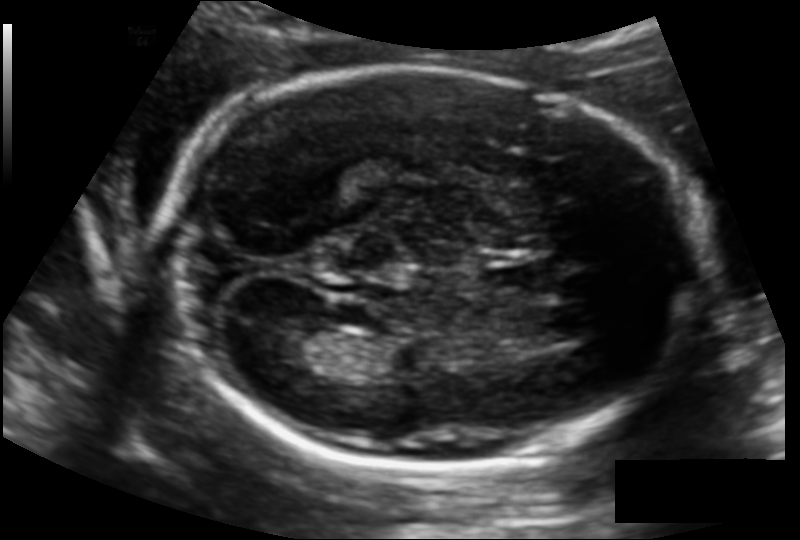
Fetal head ultrasound. Image width: 103.6 mm. Locate the fetal head and, if visible, the cavum septum pellucidum (CSP) and lateral ventricle (LV). Give bounding boxes as [x1,y1,x2,y2].

Head: [162,69,693,465]
CSP: [482,255,557,299]
Lateral ventricle: [271,325,338,371]